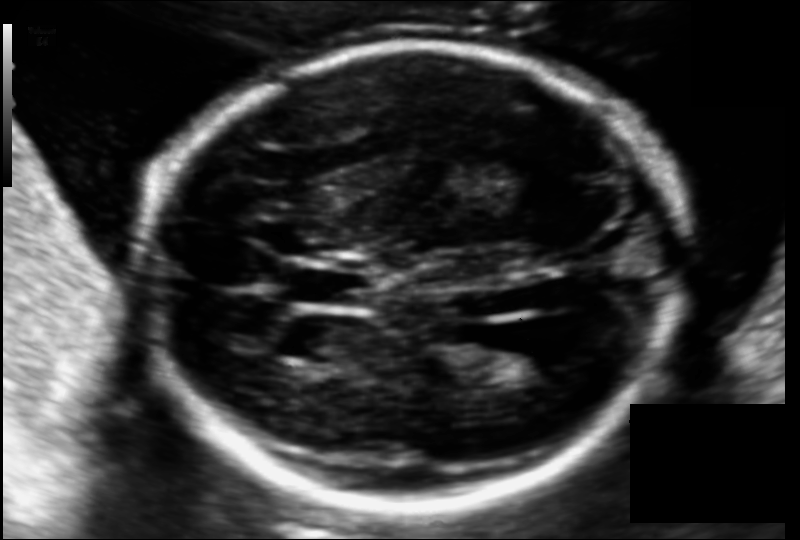
In this fetal head ultrasound, give the bounding box of the fetal head. Image width: 94.4 mm.

[143,45,683,508]